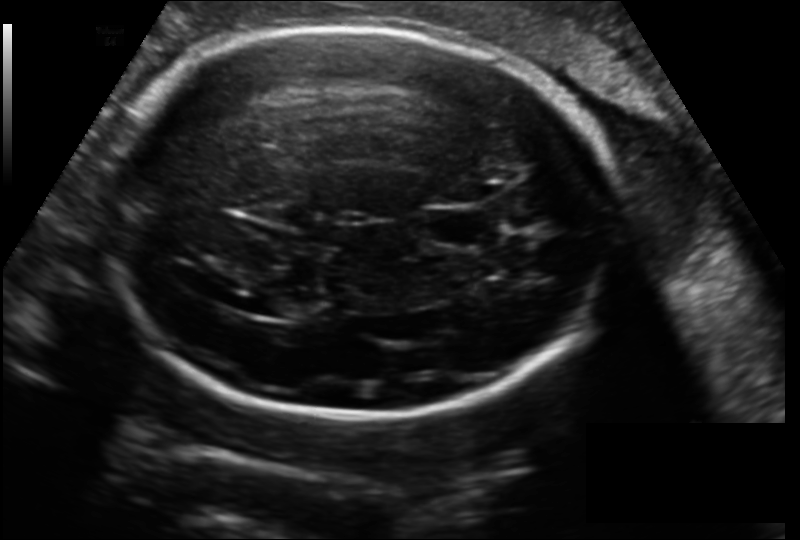
Measure the fetal head circumference shown in this ultrasound image. Image width: 142.1 mm.

Head circumference: 259.5 mm.